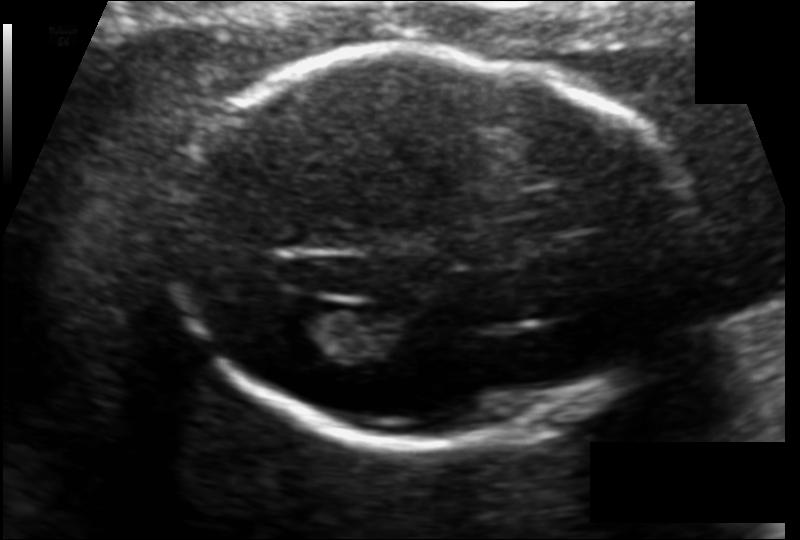
Fetal head ultrasound. Image width: 96.2 mm. Locate the lateral ventricle.

Lateral ventricle: [267,309,350,366]